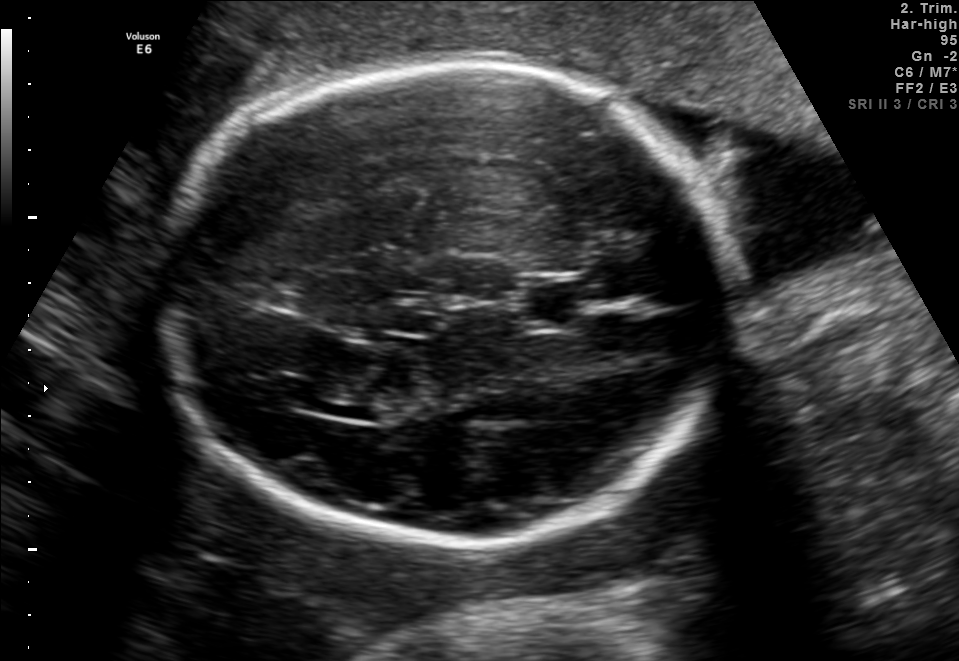
Fetal brain, trans-thalamic plane. Where is the fetal head?

Head bounding box: [161,58,726,545]